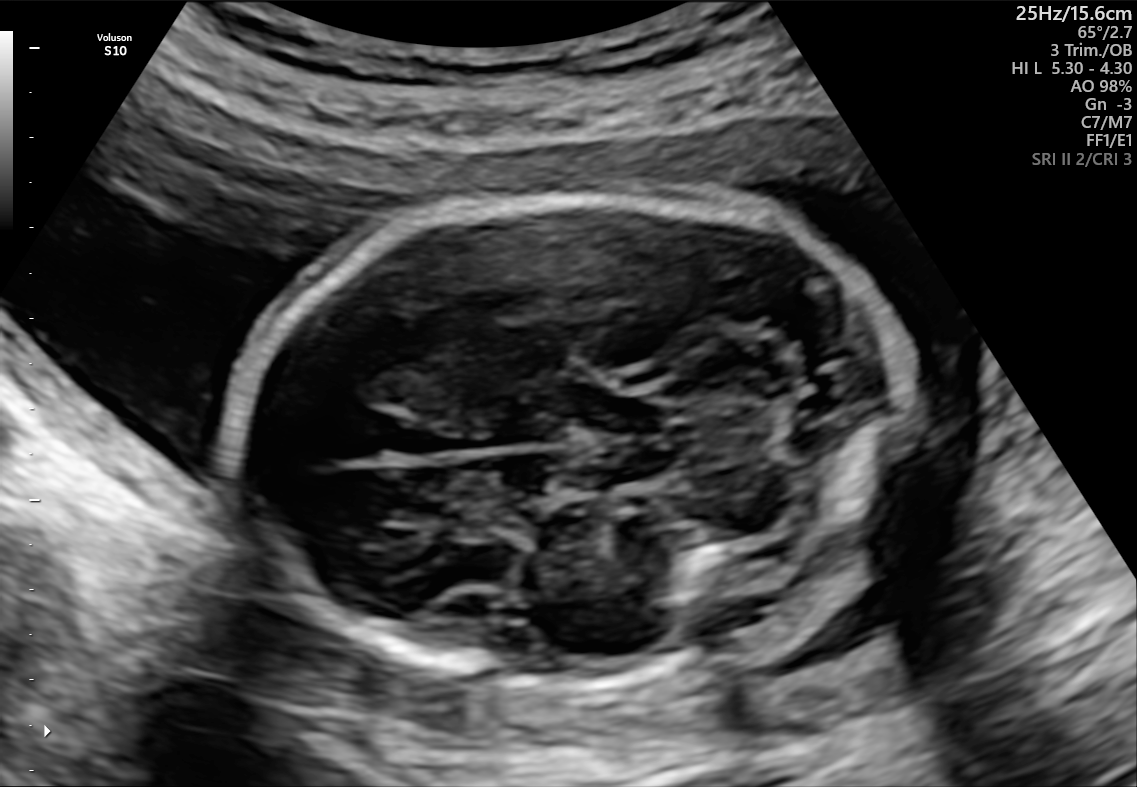
Fetal brain, trans-cerebellum plane. Where is the fetal head?

Head bounding box: [232,192,907,686]